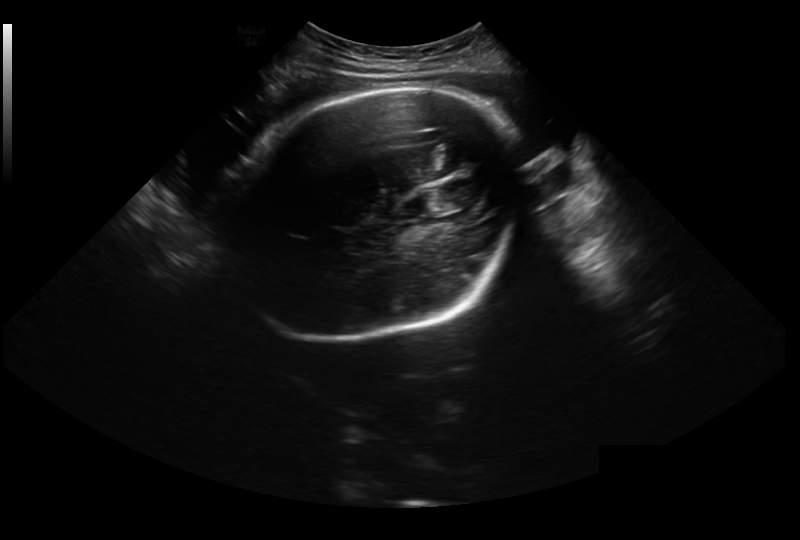
Fetal head ultrasound. Image width: 260.9 mm. Give [x1,y1,x2,y2] bounding boxes for each visible structure among: fetal head, CSP, LV.

Head: [220,85,523,342]